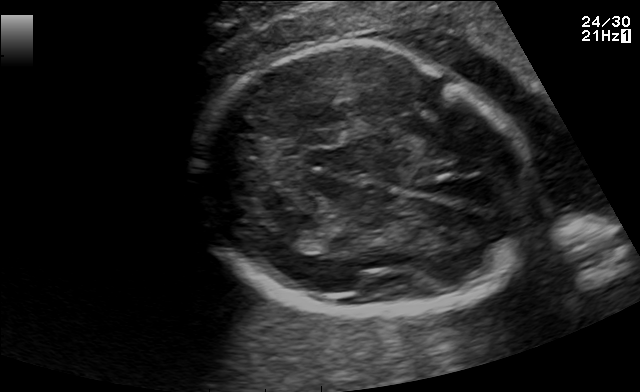
Fetal brain, trans-thalamic plane. Give [x1,y1,x2,y2] bounding boxes for each visible structure among: fetal head, CSP, LV.

Head: [196,44,535,320]